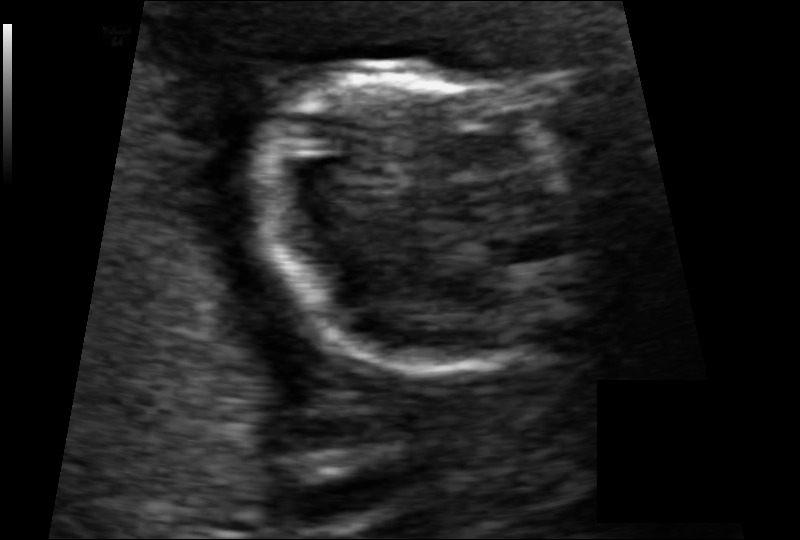
Fetal head ultrasound. Image width: 62.3 mm. Locate the fetal head.

Head: [249,60,580,373]